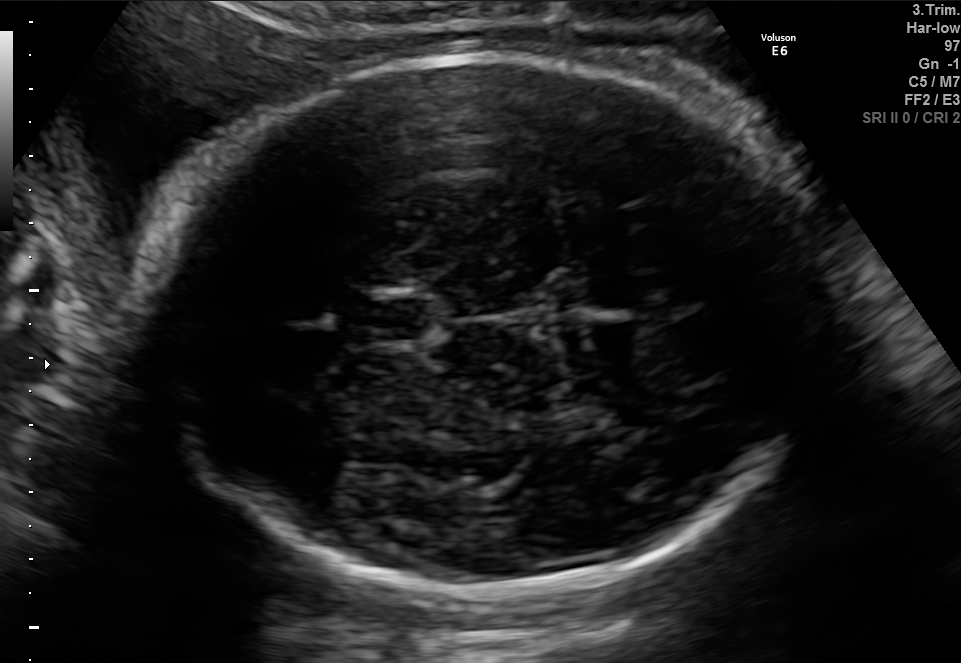
Fetal brain, trans-thalamic plane. Locate the fetal head and, if visible, the cavum septum pellucidum (CSP) and lateral ventricle (LV). Give bounding boxes as [x1,y1,x2,y2].

Head: [155,55,822,586]
CSP: [366,299,429,340]